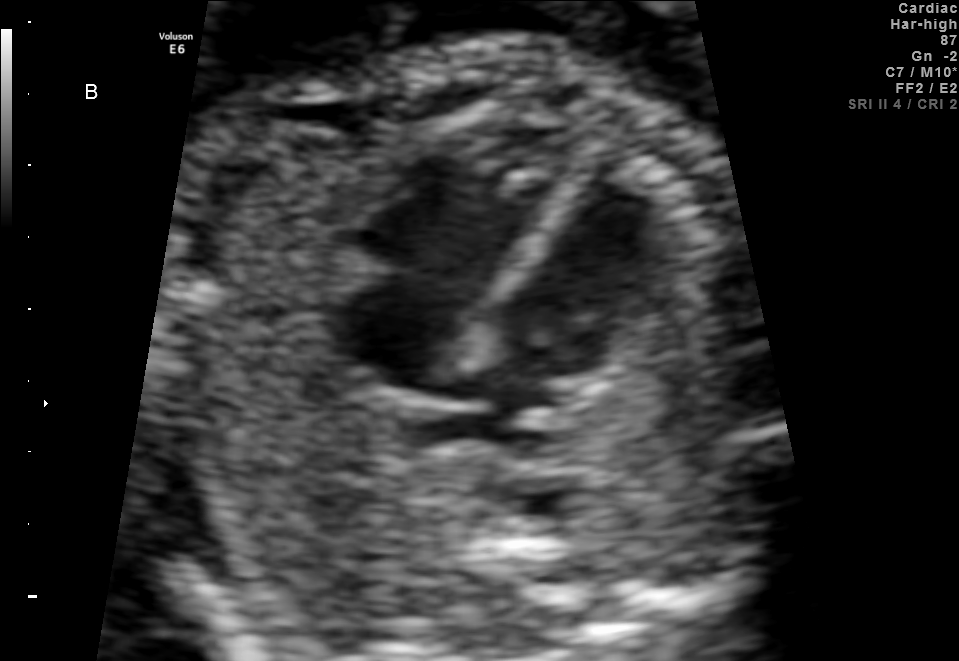
Which standard ultrasound plane is shown: fetal abdomen, fetal brain, fetal femur, fetal thorax, maternal cervix, or other? If it's fetal brain and one of the three standard brain planes (trans-thalamic, trans-cerebellum, trans-ventricular), name which.

Fetal thorax